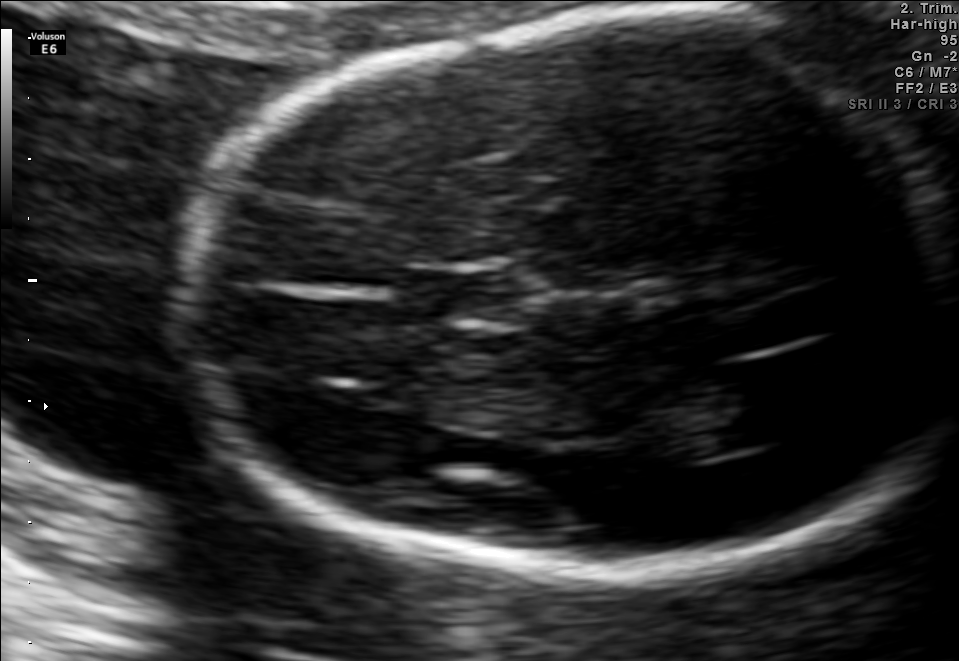
Fetal brain, trans-thalamic plane. Where is the lateral ventricle?

Lateral ventricle bounding box: [665,363,802,463]